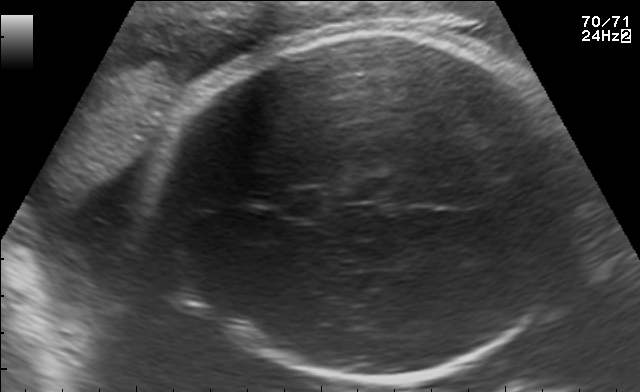
Which standard ultrasound plane is shown: fetal abdomen, fetal brain, fetal femur, fetal thorax, maternal cervix, or other? If it's fetal brain and one of the three standard brain planes (trans-thalamic, trans-cerebellum, trans-ventricular), name which.

Fetal brain (trans-thalamic plane)